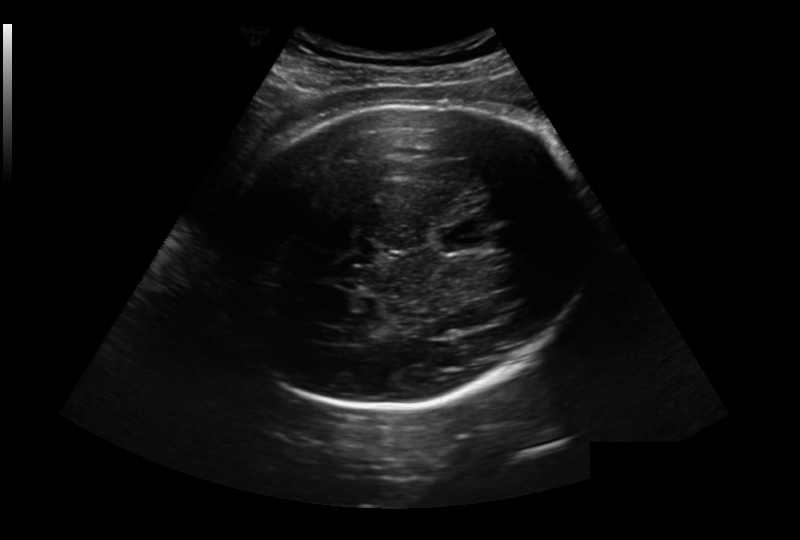
Fetal head ultrasound. Image width: 224.8 mm. Locate the fetal head and, if visible, the cavum septum pellucidum (CSP) and lateral ventricle (LV). Give bounding boxes as [x1,y1,x2,y2].

Head: [215,107,591,410]
CSP: [435,220,494,255]
Lateral ventricle: [312,326,351,346]